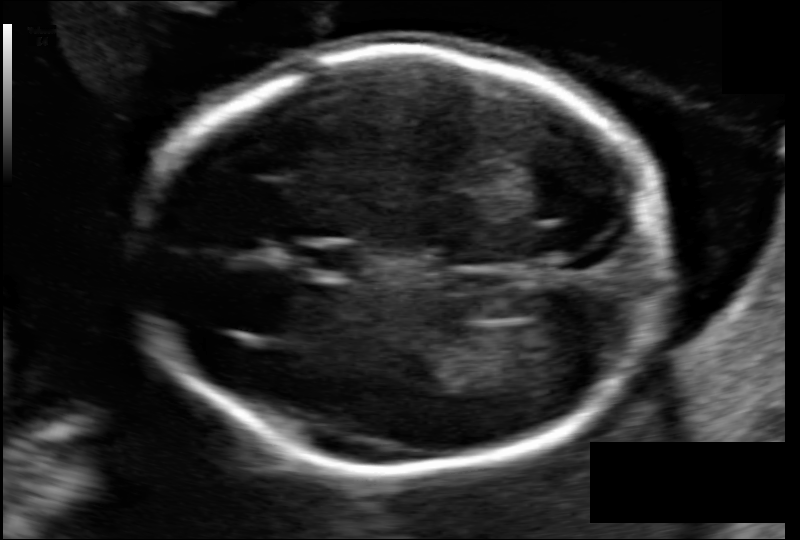
Estimate the fetal head circumference from this 2D ultrasound. Image width: 82.2 mm.

Head circumference: 156.3 mm.